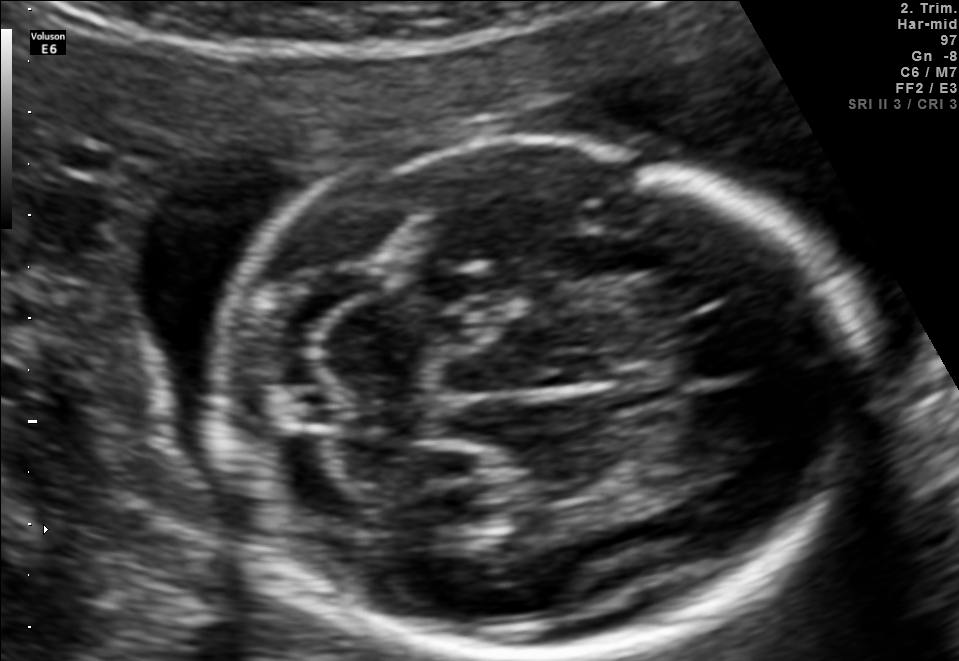
In this fetal brain, trans-cerebellum plane, give bounding boxes for the head outline, cavum septum pellucidum (CSP), and lateral ventricle (LV), where visible.

Head: [213,138,850,660]